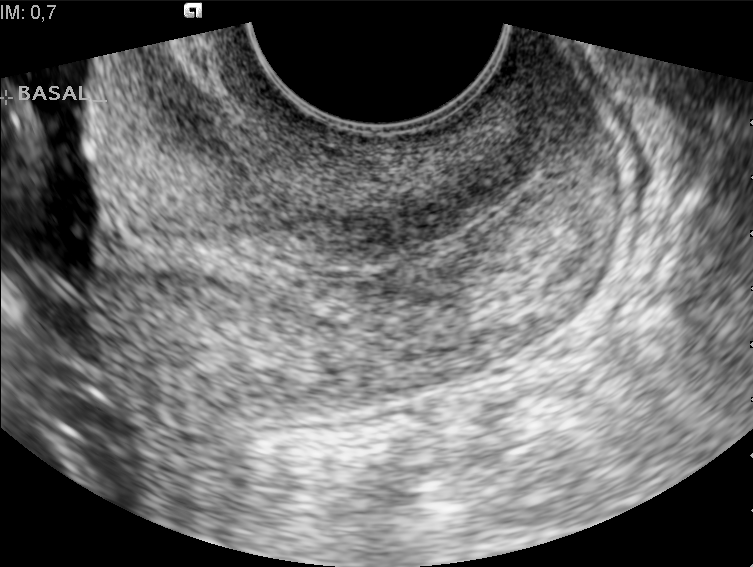
Classify this ultrasound image as one of these — fetal abdomen, fetal brain, fetal femur, fetal thorax, maternal cervix, or other. If it's fetal brain and one of the three standard brain planes (trans-thalamic, trans-cerebellum, trans-ventricular), name which.

Maternal cervix